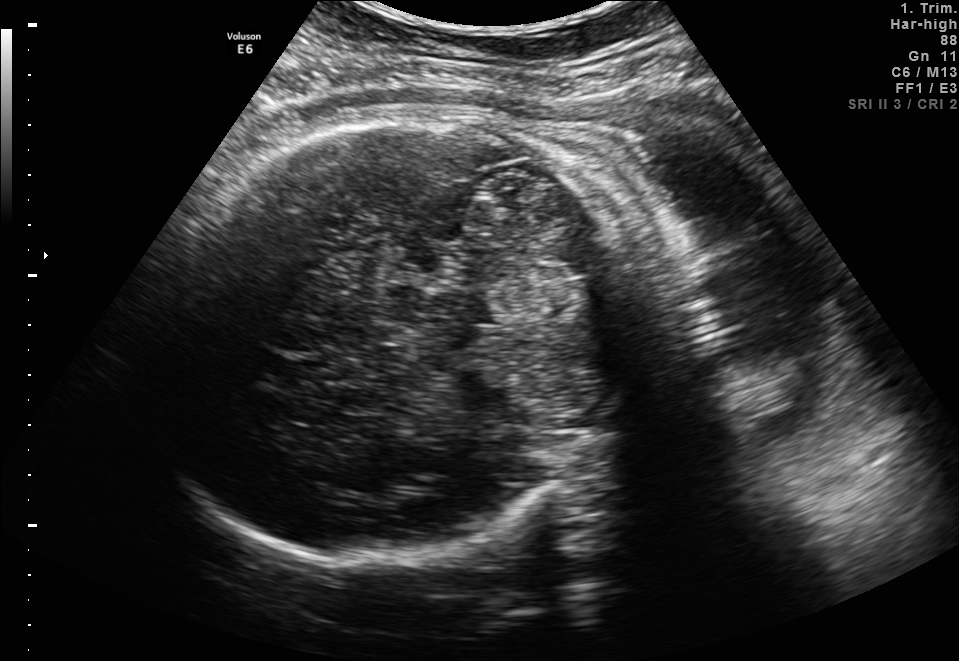
Fetal brain, trans-thalamic plane. Give [x1,y1,x2,y2] bounding boxes for each visible structure among: fetal head, CSP, LV.

Head: [144,108,633,573]